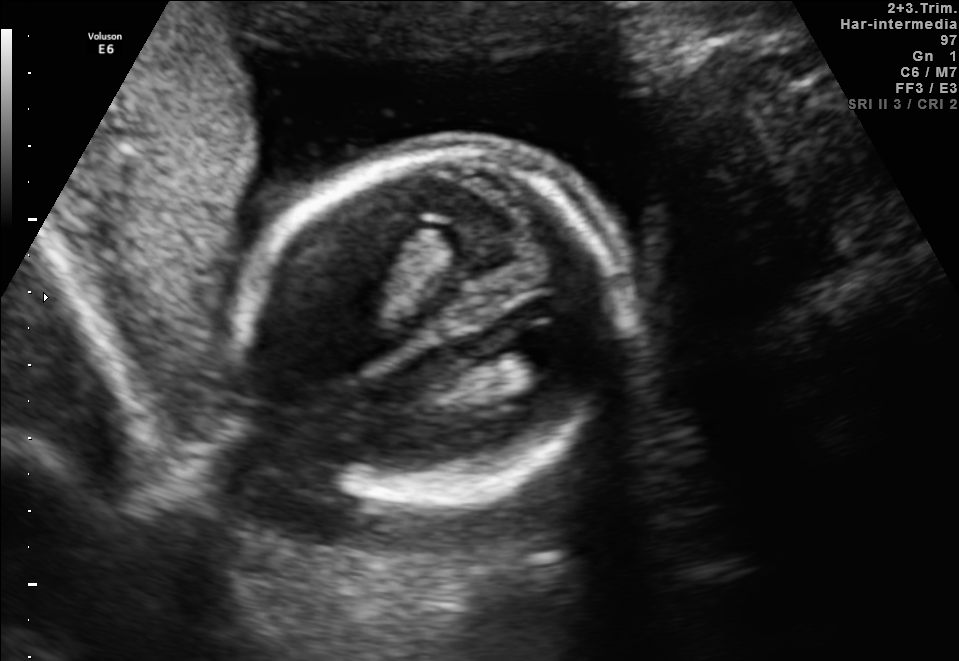
In this fetal brain, trans-ventricular plane, give bounding boxes for the head outline, cavum septum pellucidum (CSP), and lateral ventricle (LV), where visible.

Head: [228,134,653,513]
Lateral ventricle: [494,317,576,389]